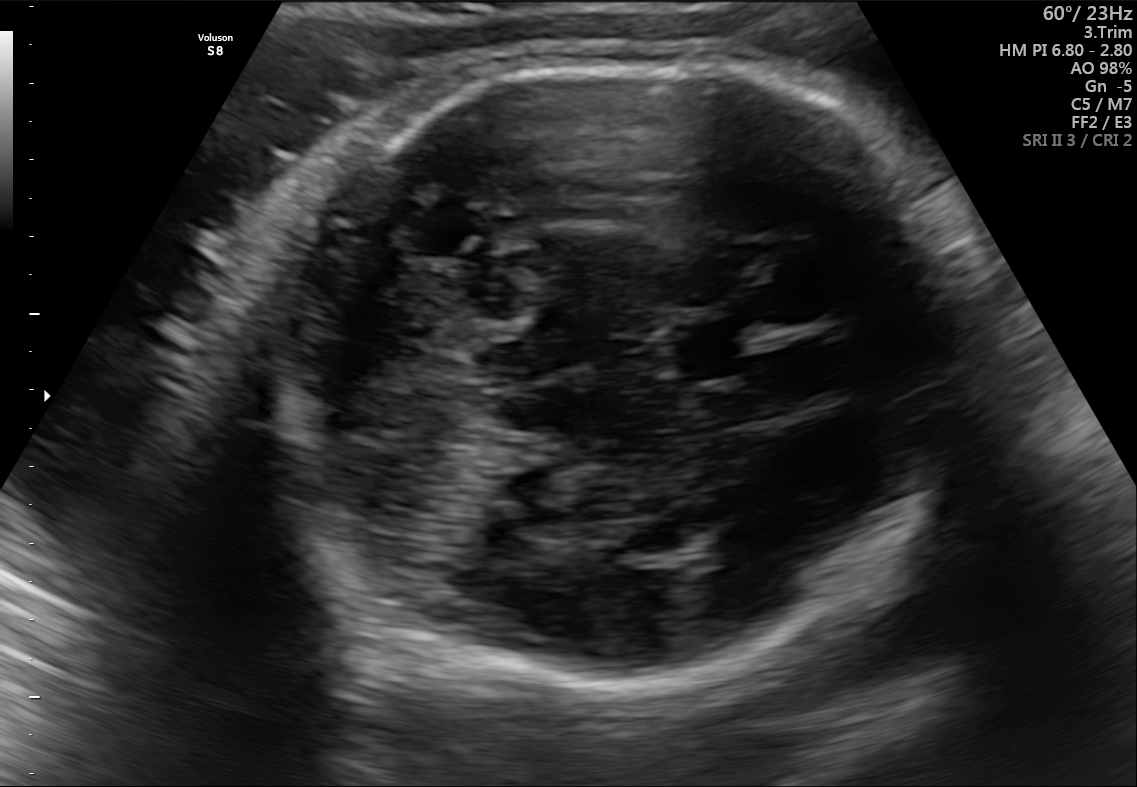
Fetal brain, trans-cerebellum plane. Where is the fetal head?

Head bounding box: [263,58,964,681]